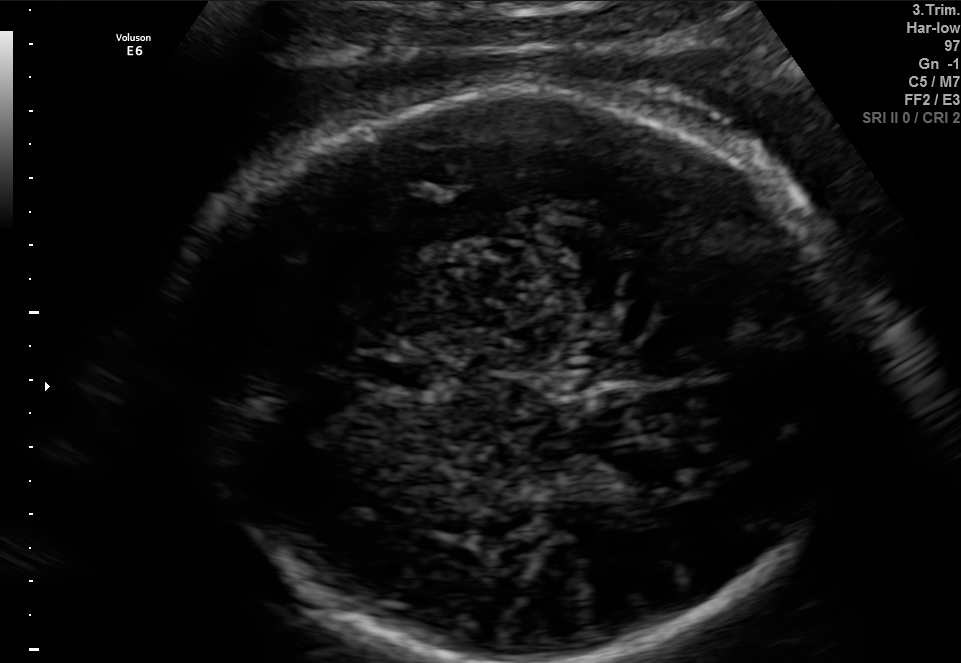
In this fetal brain, trans-thalamic plane, give the bounding box of the cavum septum pellucidum.

[364,353,441,394]